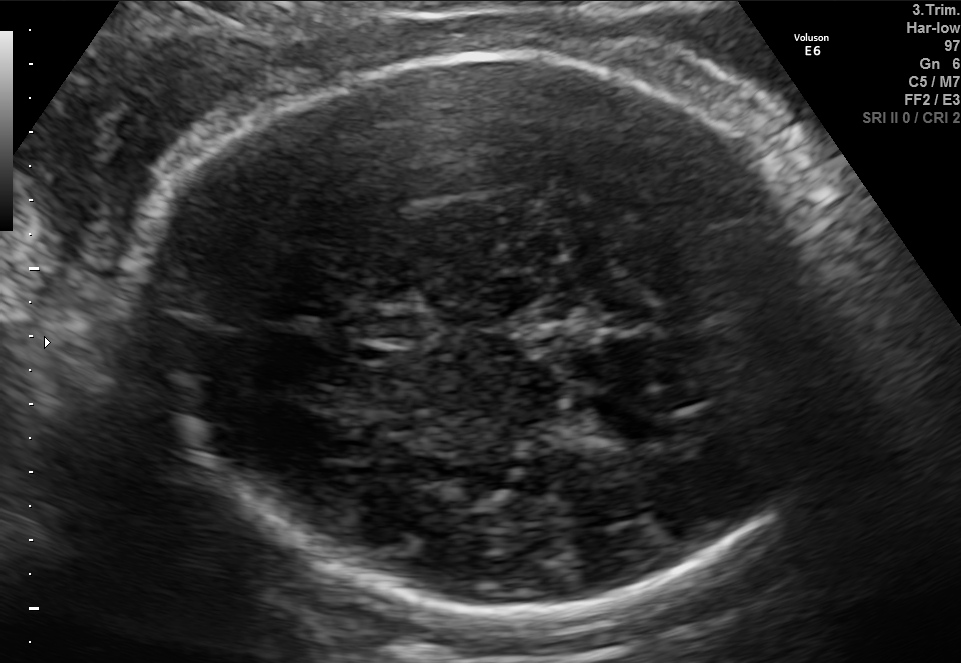
In this fetal brain, trans-thalamic plane, give the bounding box of the cavum septum pellucidum.

[355,308,420,344]